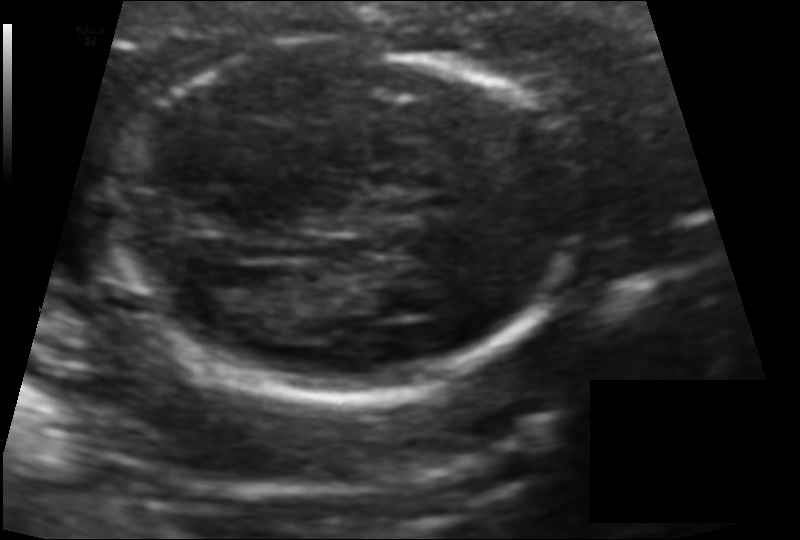
Fetal head ultrasound. Image width: 81.1 mm. Where is the fetal head?

Head bounding box: [117,42,571,397]